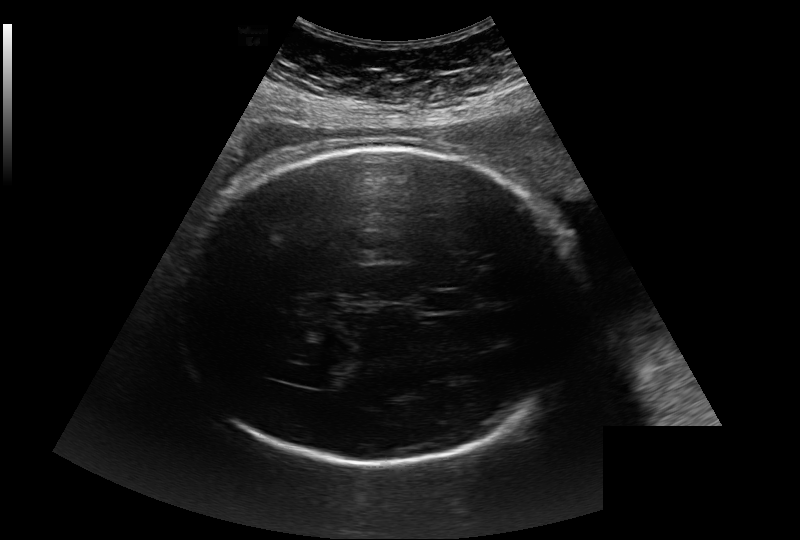
In this fetal head ultrasound, give the bounding box of the fetal head. Image width: 227.4 mm.

[178,147,579,465]